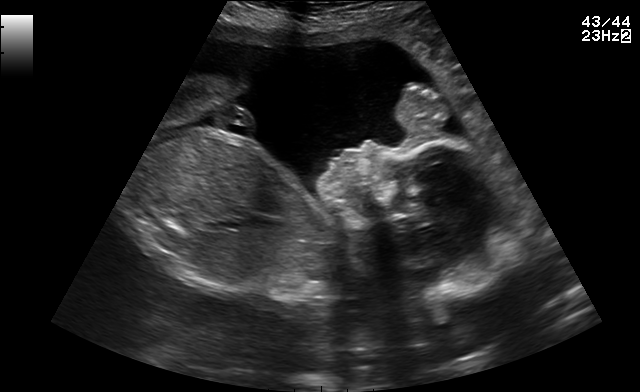
Which standard ultrasound plane is shown: fetal abdomen, fetal brain, fetal femur, fetal thorax, maternal cervix, or other? If it's fetal brain and one of the three standard brain planes (trans-thalamic, trans-cerebellum, trans-ventricular), name which.

Other